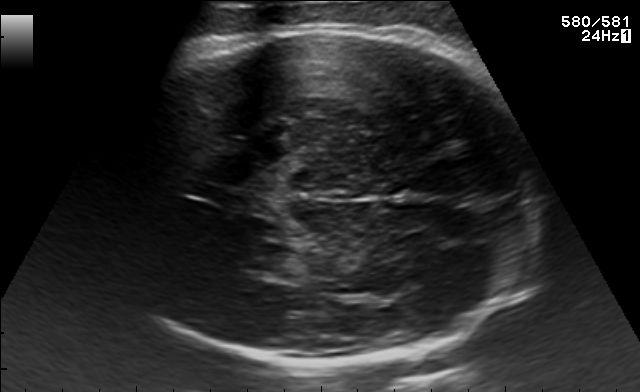
Fetal brain, trans-thalamic plane. Where is the fetal head?

Head bounding box: [91,29,533,364]